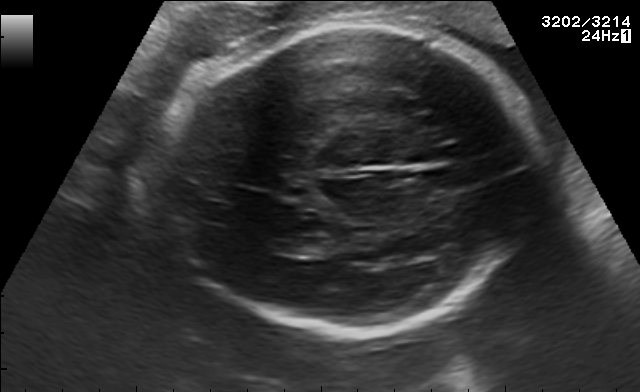
Fetal brain, trans-thalamic plane. Locate the lateral ventricle.

Lateral ventricle: [277,236,331,256]